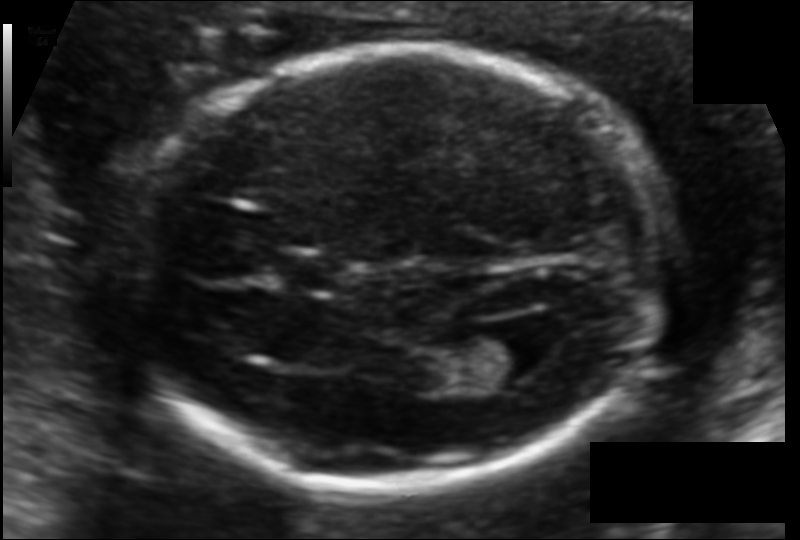
Estimate the fetal head circumference from this 2D ultrasound. Image width: 86.5 mm.

Head circumference: 168.9 mm.